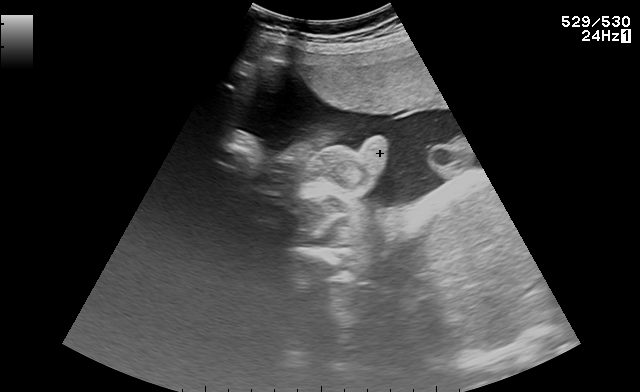
Which standard ultrasound plane is shown: fetal abdomen, fetal brain, fetal femur, fetal thorax, maternal cervix, or other? If it's fetal brain and one of the three standard brain planes (trans-thalamic, trans-cerebellum, trans-ventricular), name which.

Other